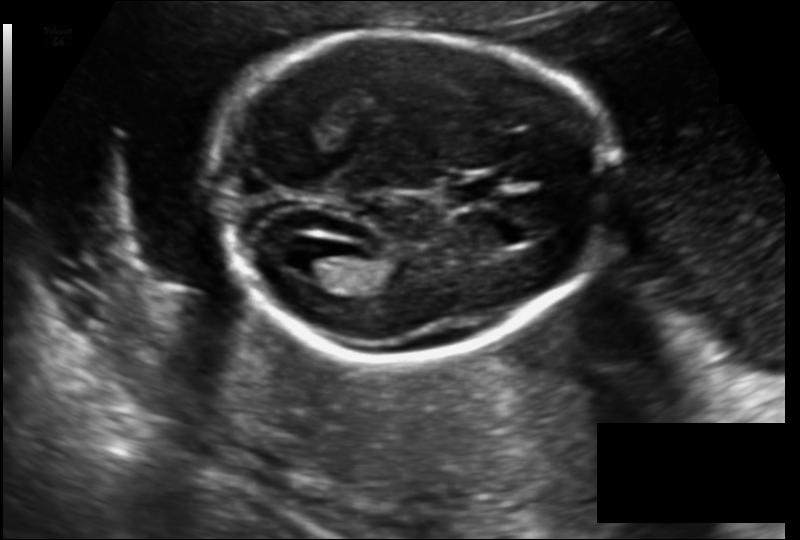
Fetal head ultrasound. Image width: 113.3 mm. Where is the cavum septum pellucidum?

CSP bounding box: [445,175,496,208]